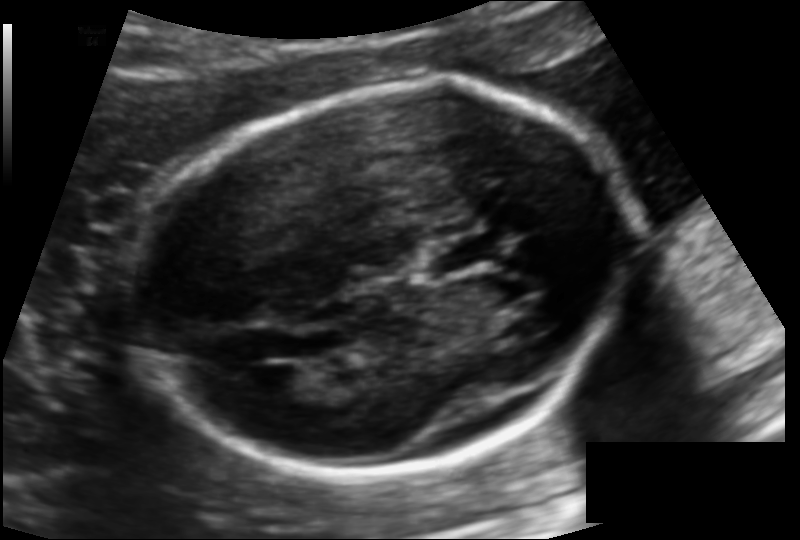
In this fetal head ultrasound, give bounding boxes for the head outline, cavum septum pellucidum (CSP), and lateral ventricle (LV), where visible. Image width: 99.2 mm.

Head: [135,89,631,471]
CSP: [416,228,503,284]
Lateral ventricle: [252,365,309,400]